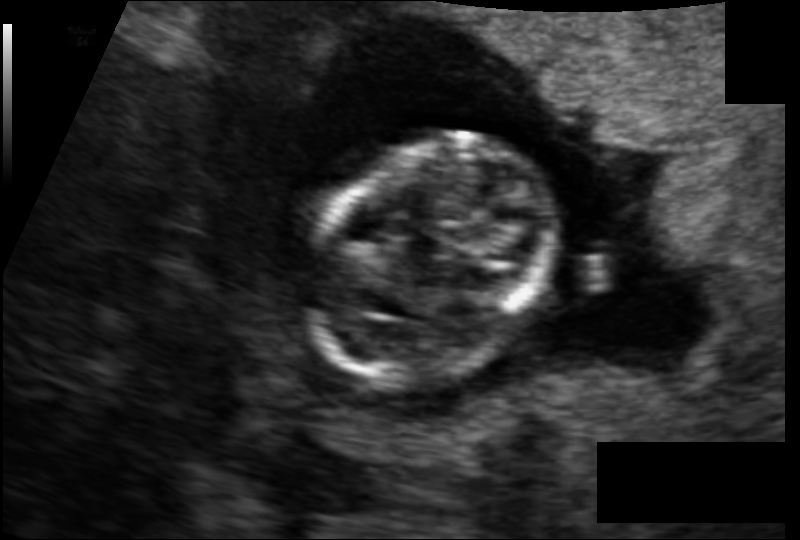
From this fetal ultrasound, estimate the head circumference (image width 77.6 mm).

Head circumference: 78.8 mm.